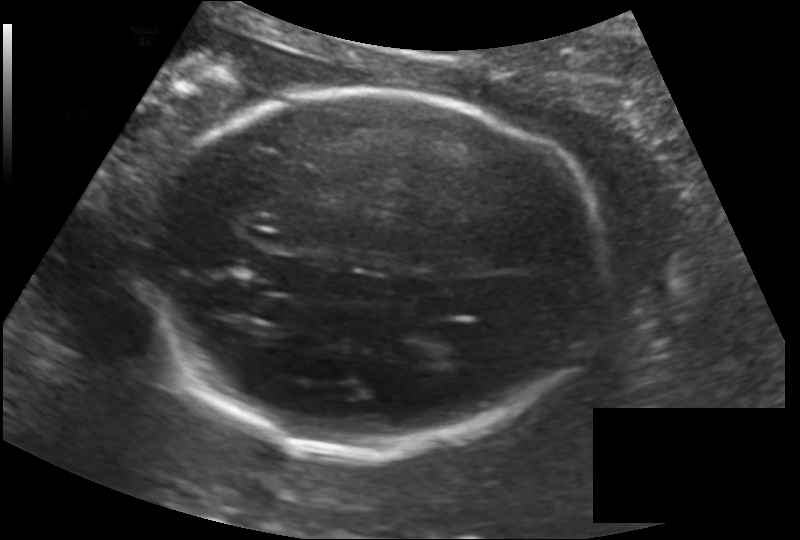
What is the fetal head circumference? Image width is 136.3 mm.

226.9 mm